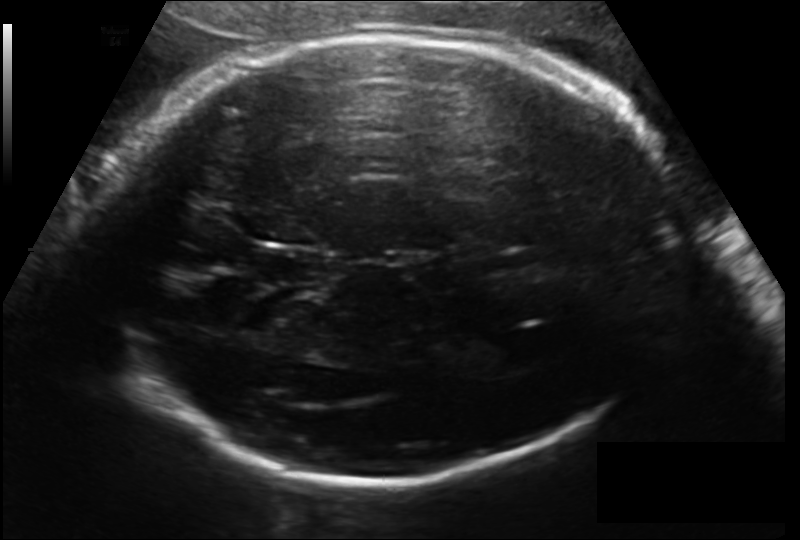
Measure the fetal head circumference shown in this ultrasound image. Image width: 136.7 mm.

Head circumference: 283.8 mm.